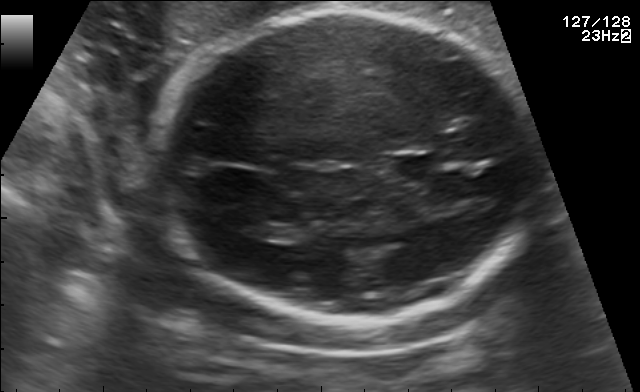
In this fetal brain, trans-thalamic plane, give the bounding box of the cavum septum pellucidum.

[386,155,432,179]